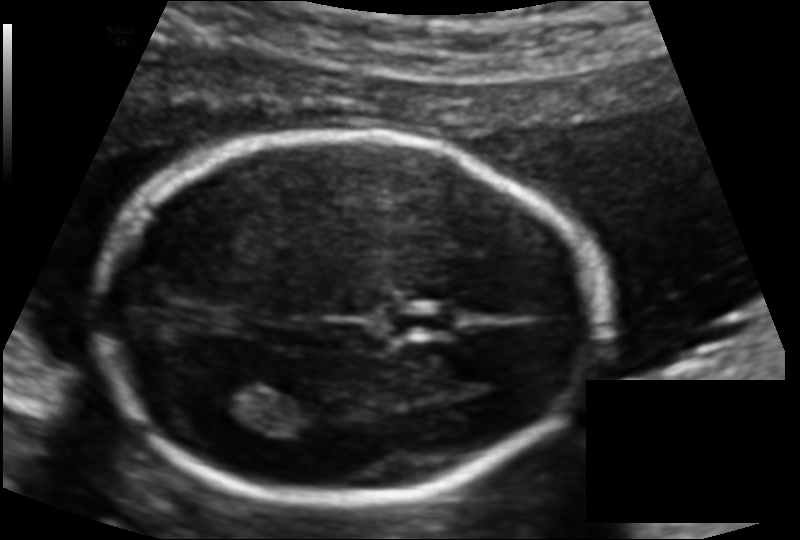
Fetal head ultrasound. Image width: 91.6 mm. Give [x1,y1,x2,y2] bounding boxes for each visible structure among: fetal head, CSP, LV.

Head: [101,135,602,500]
CSP: [389,307,453,336]
Lateral ventricle: [200,363,285,435]